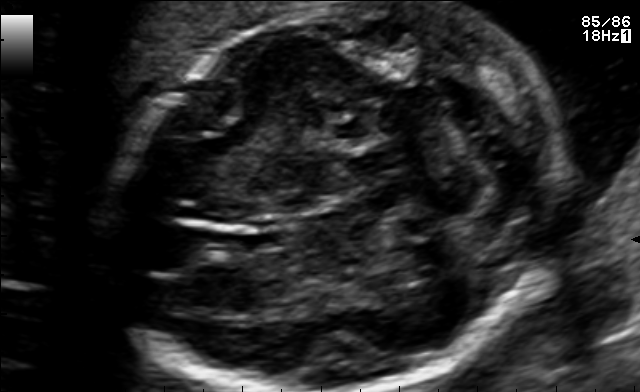
Fetal brain, trans-cerebellum plane. Give [x1,y1,x2,y2] bounding boxes for each visible structure among: fetal head, CSP, LV.

Head: [117,3,550,391]